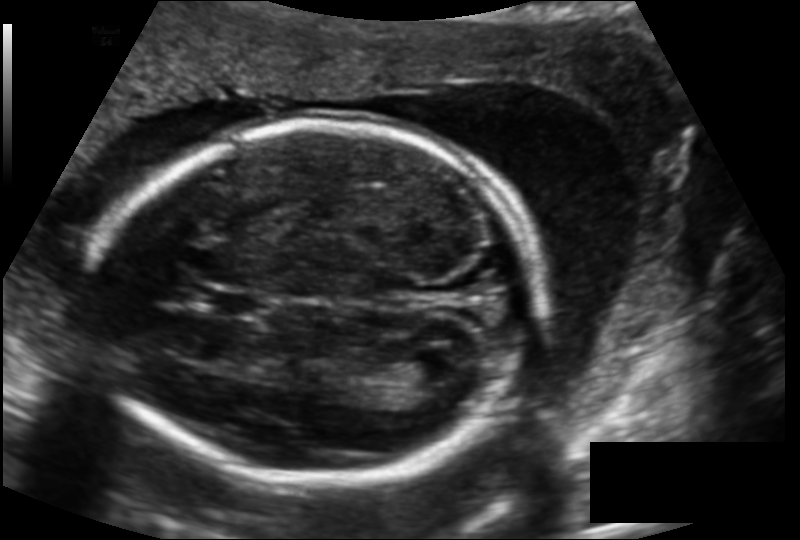
Fetal head ultrasound. Image width: 114.6 mm. Locate the fetal head.

Head: [93,122,535,485]